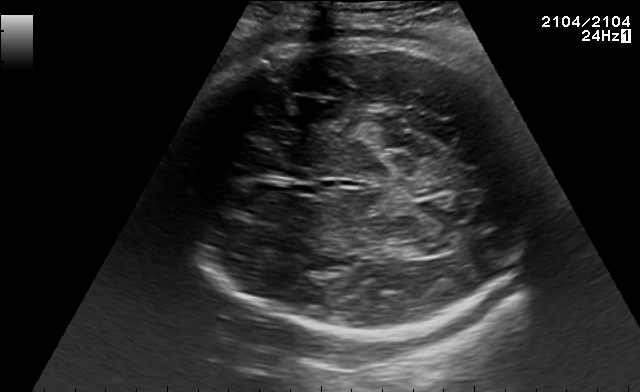
In this fetal brain, trans-thalamic plane, give the bounding box of the fetal head.

[168,40,538,335]